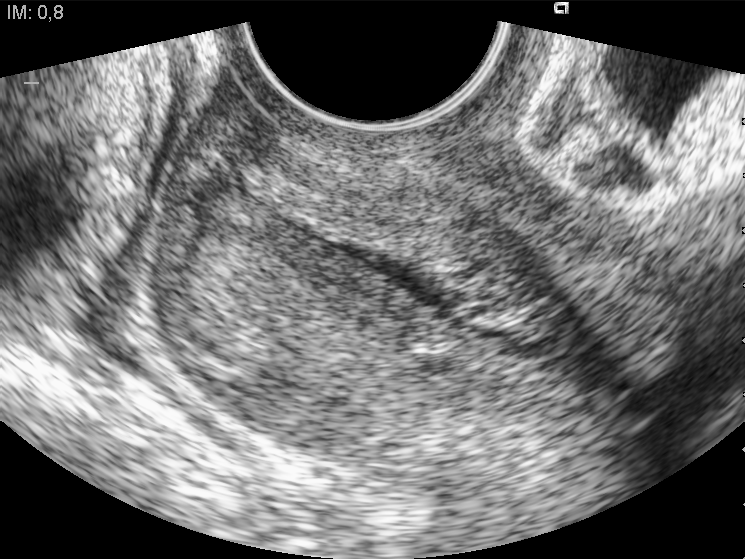
This is a 2D ultrasound frame. Does it show fetal abdomen, fetal brain, fetal femur, fetal thorax, maternal cervix, or other? If it's fetal brain and one of the three standard brain planes (trans-thalamic, trans-cerebellum, trans-ventricular), name which.

Maternal cervix